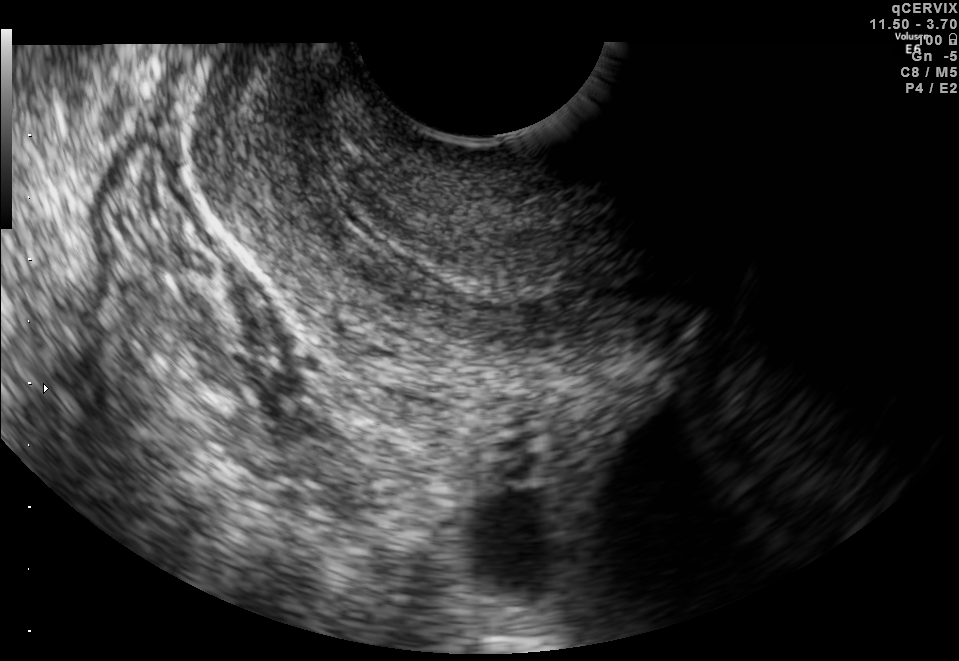
This is a 2D ultrasound frame. Does it show fetal abdomen, fetal brain, fetal femur, fetal thorax, maternal cervix, or other? If it's fetal brain and one of the three standard brain planes (trans-thalamic, trans-cerebellum, trans-ventricular), name which.

Maternal cervix